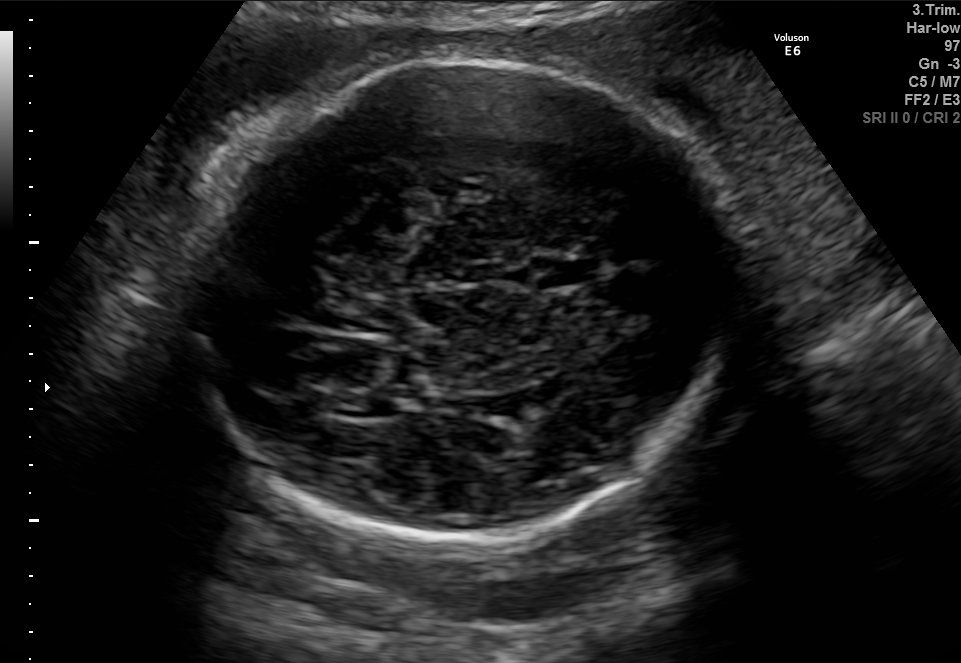
Fetal brain, trans-thalamic plane. Where is the cavum septum pellucidum?

CSP bounding box: [538,257,597,289]